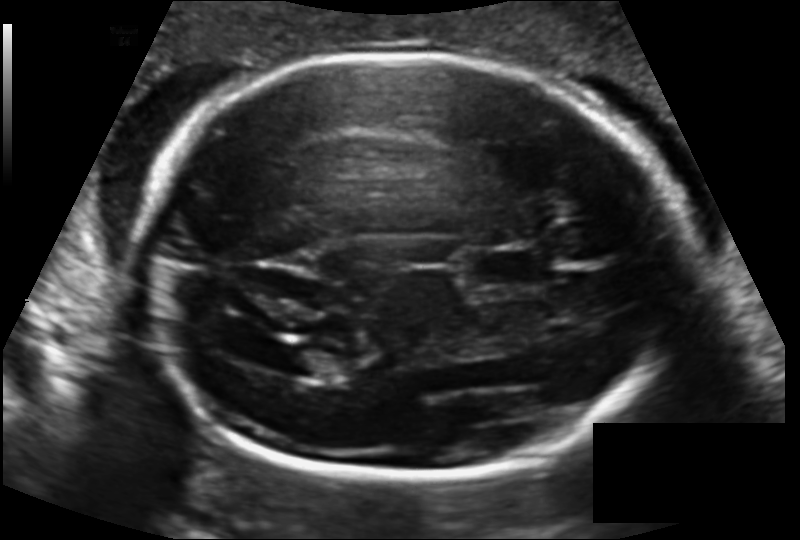
In this fetal head ultrasound, give the bounding box of the fetal head. Image width: 112.0 mm.

[135,53,682,479]